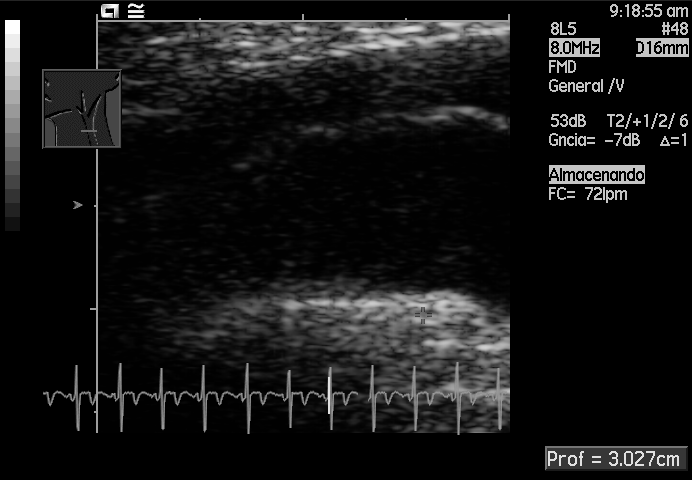
Classify this ultrasound image as one of these — fetal abdomen, fetal brain, fetal femur, fetal thorax, maternal cervix, or other. If it's fetal brain and one of the three standard brain planes (trans-thalamic, trans-cerebellum, trans-ventricular), name which.

Other